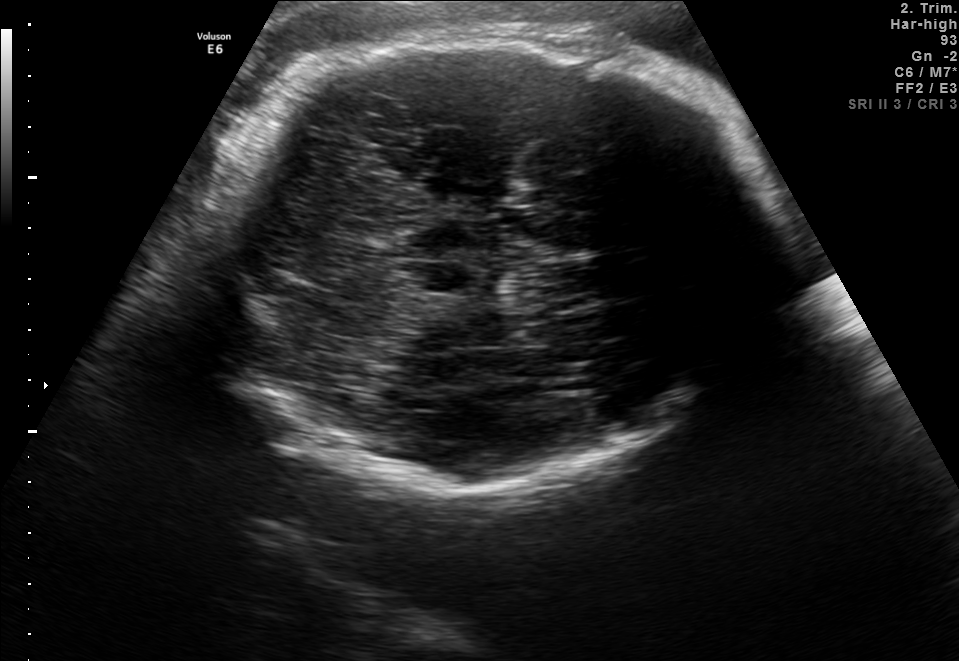
Fetal brain, trans-thalamic plane. Where is the fetal head?

Head bounding box: [206,31,773,490]